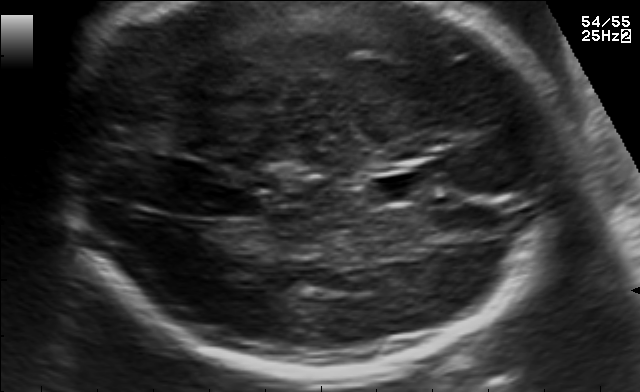
In this fetal brain, trans-thalamic plane, give bounding boxes for the cavum septum pellucidum (CSP) and lateral ventricle (LV), where visible.

CSP: [371,169,433,206]